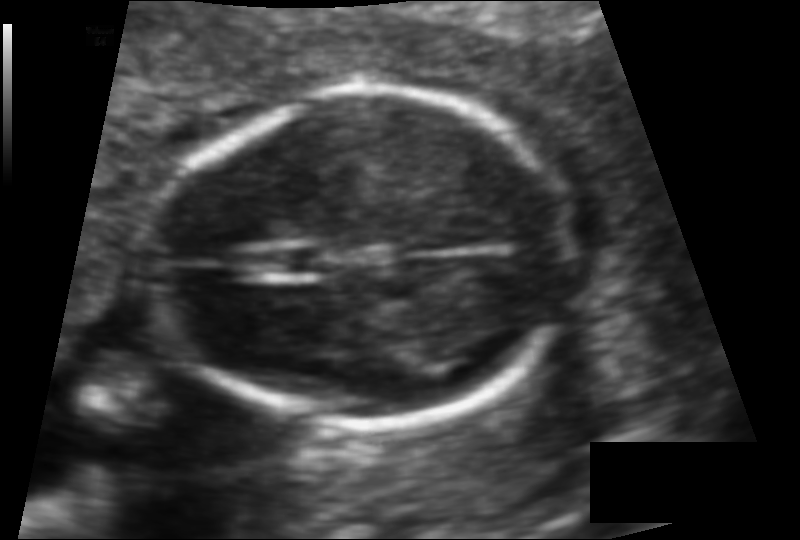
In this fetal head ultrasound, give the bounding box of the cavum septum pellucidum. Image width: 75.5 mm.

[269,248,332,273]